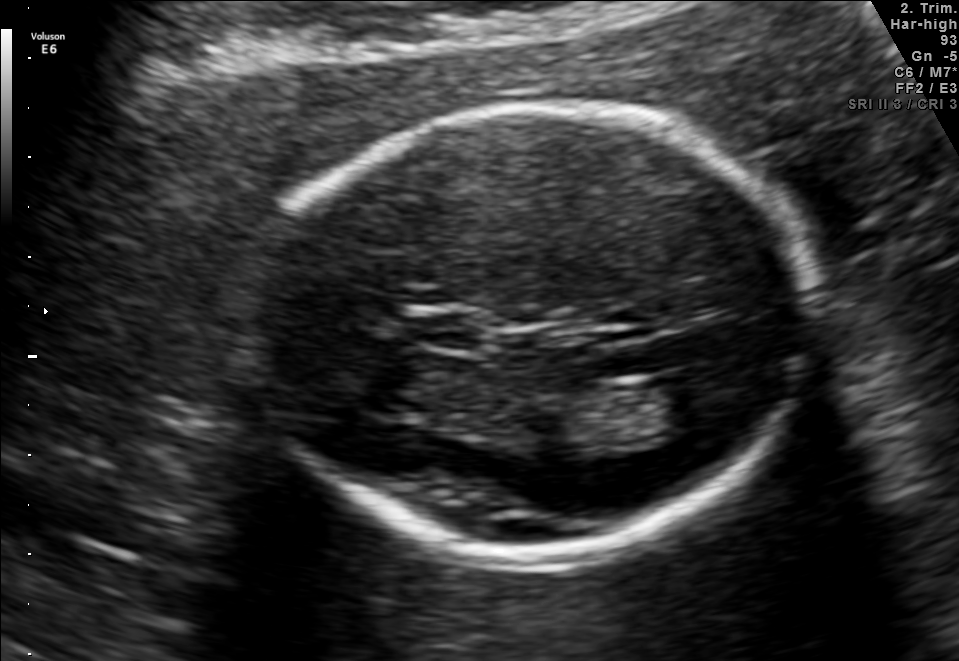
In this fetal brain, trans-thalamic plane, give the bounding box of the lateral ventricle.

[604,370,714,444]